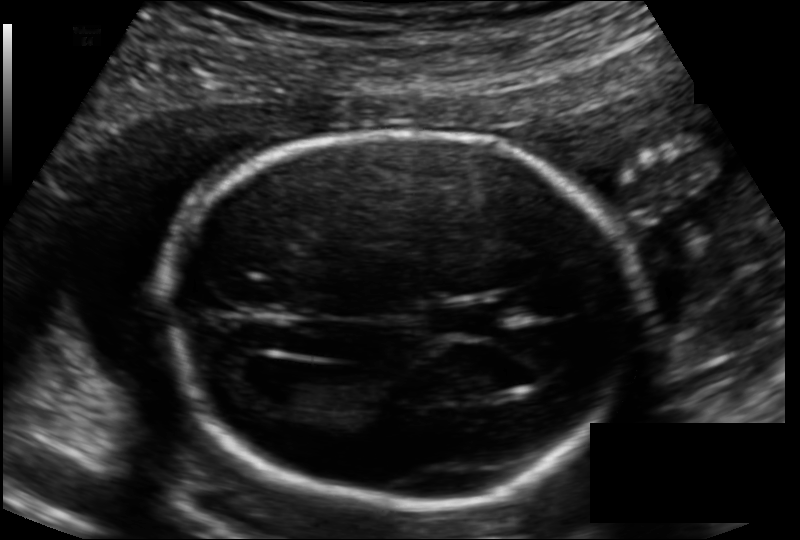
In this fetal head ultrasound, give bounding boxes for the head outline, cavum septum pellucidum (CSP), and lateral ventricle (LV), where visible. Image width: 100.8 mm.

Head: [168,133,634,505]
CSP: [430,303,497,336]
Lateral ventricle: [239,353,324,411]